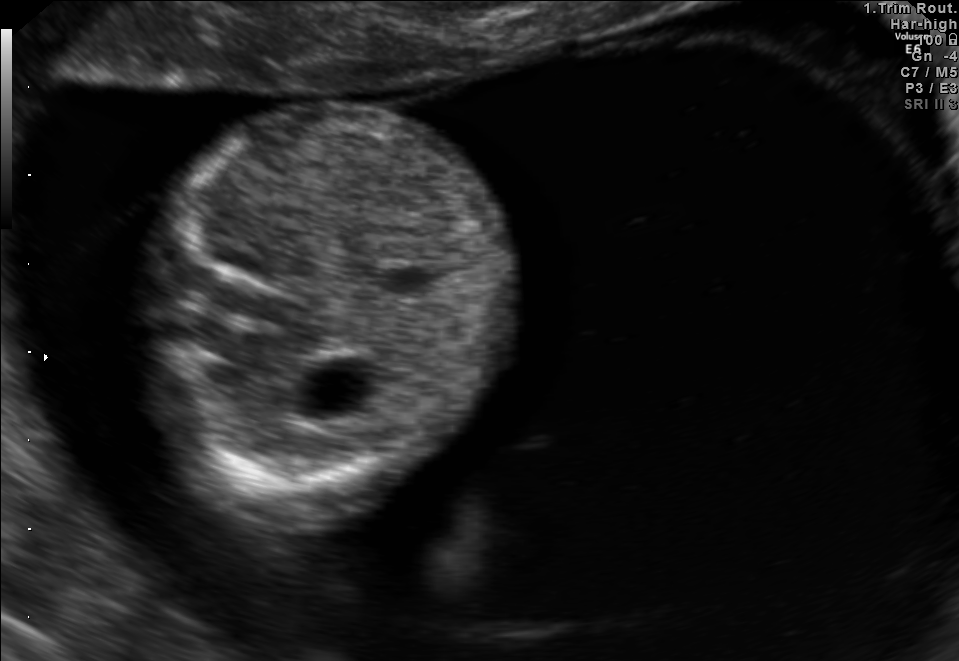
Which standard ultrasound plane is shown: fetal abdomen, fetal brain, fetal femur, fetal thorax, maternal cervix, or other? If it's fetal brain and one of the three standard brain planes (trans-thalamic, trans-cerebellum, trans-ventricular), name which.

Fetal abdomen